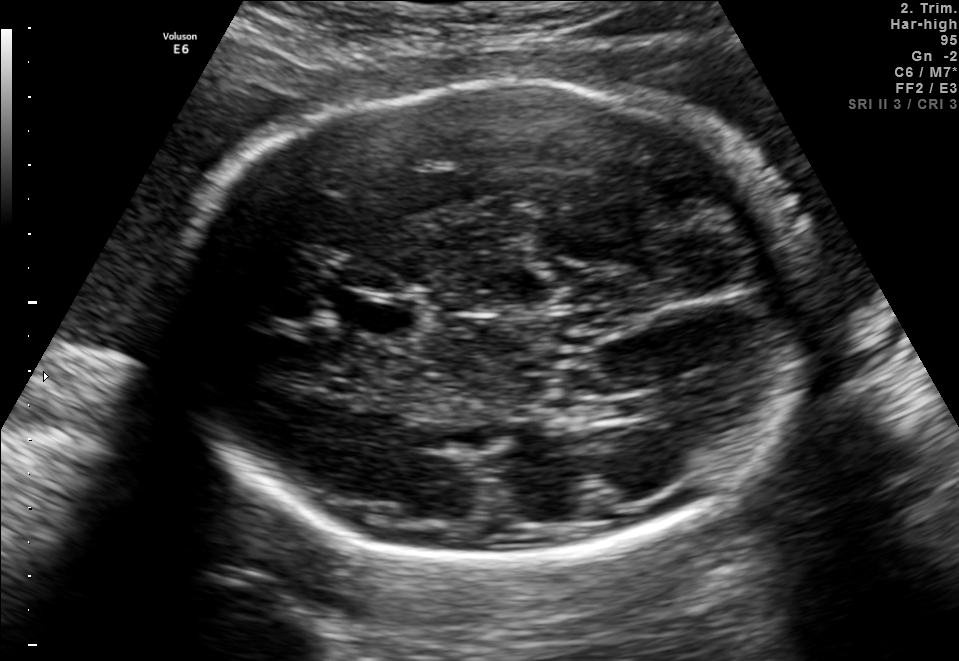
Fetal brain, trans-thalamic plane. Where is the cavum septum pellucidum?

CSP bounding box: [345,295,417,338]